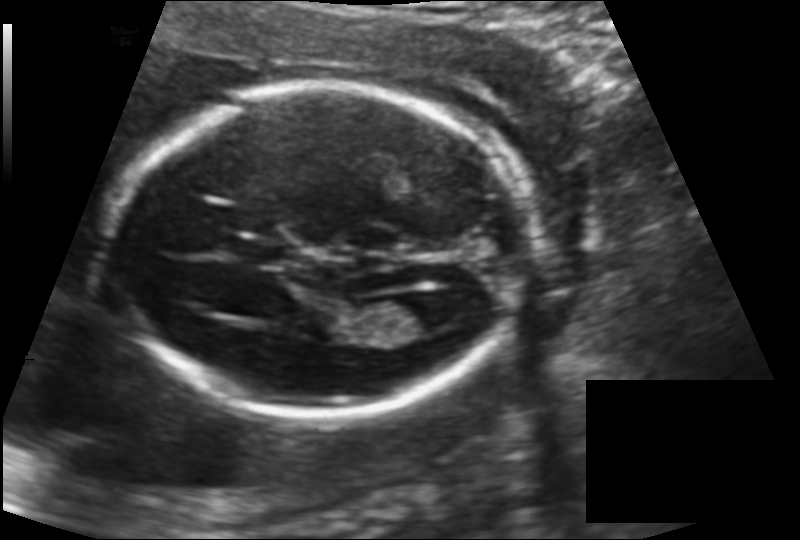
Fetal head ultrasound. Image width: 113.5 mm. Locate the cavum septum pellucidum.

CSP: [230,234,288,269]